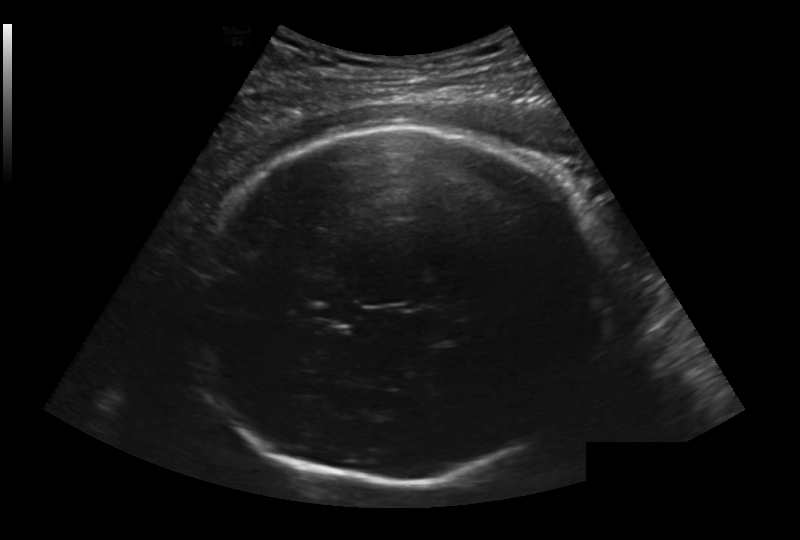
In this fetal head ultrasound, give bounding boxes for the head outline, cavum septum pellucidum (CSP), and lateral ventricle (LV), where visible. Image width: 188.7 mm.

Head: [198,125,607,485]